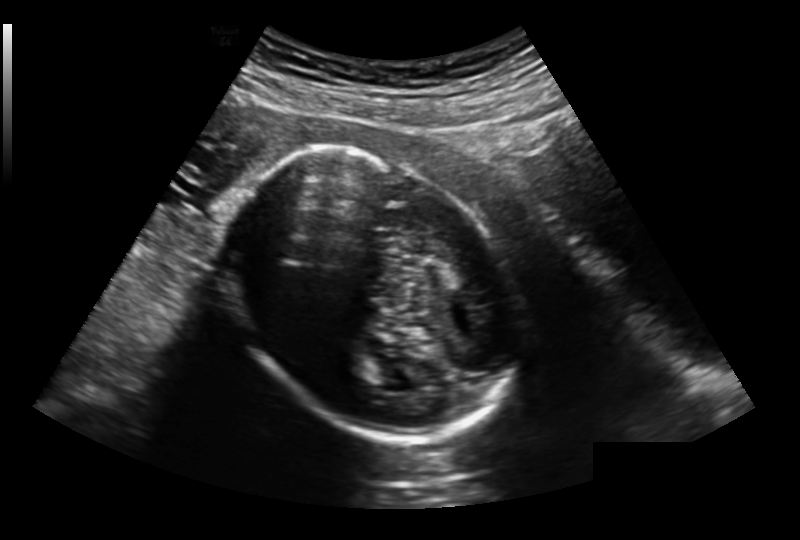
Estimate the fetal head circumference from this 2D ultrasound.

Head circumference: 201.9 mm (image width 170.5 mm).